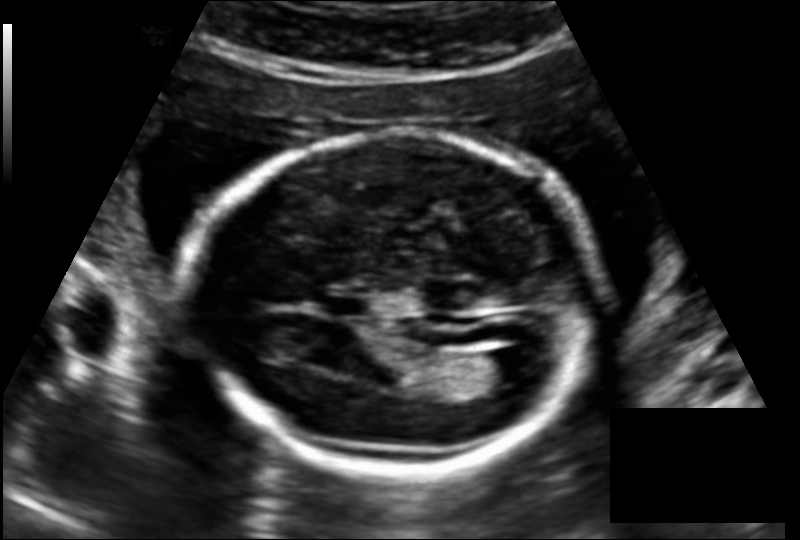
Fetal head ultrasound. Image width: 115.9 mm. Where is the lateral ventricle?

Lateral ventricle bounding box: [470,344,536,389]